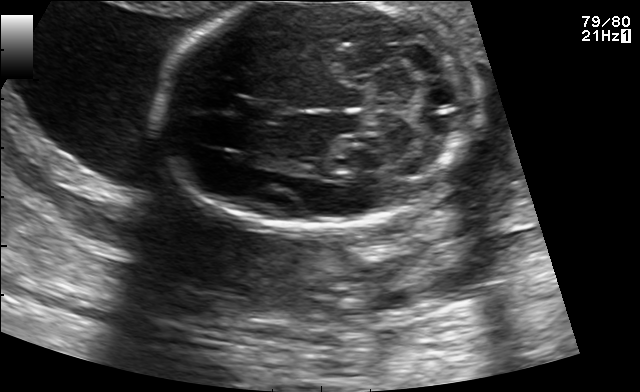
Identify the standard plane in this ultrasound image: fetal abdomen, fetal brain, fetal femur, fetal thorax, maternal cervix, or other. If it's fetal brain and one of the three standard brain planes (trans-thalamic, trans-cerebellum, trans-ventricular), name which.

Fetal brain (trans-cerebellum plane)